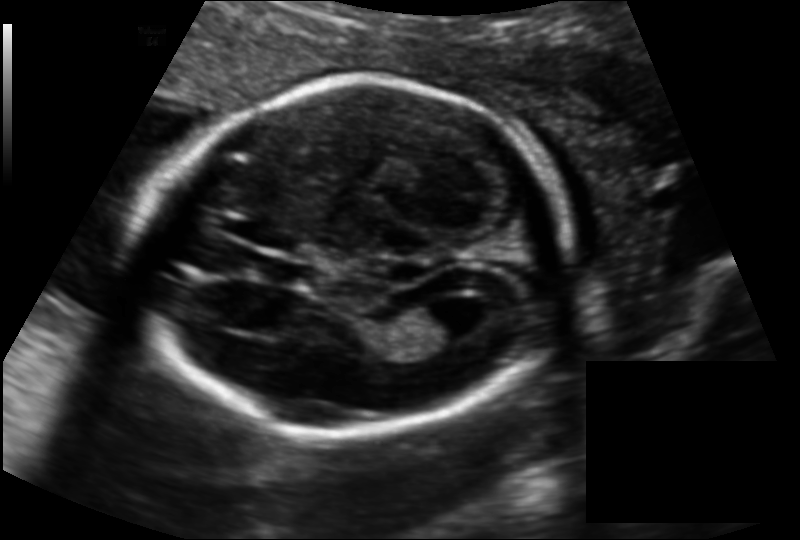
What is the fetal head circumference? Image width is 107.9 mm.

172.9 mm